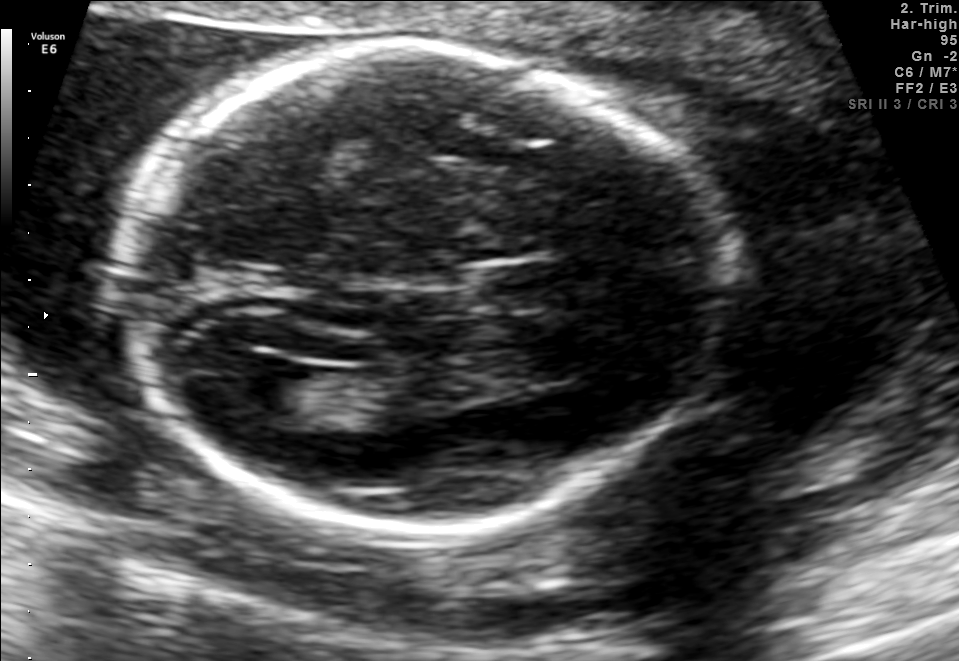
Fetal brain, trans-ventricular plane. Locate the cavum septum pellucidum.

CSP: [480,261,553,310]